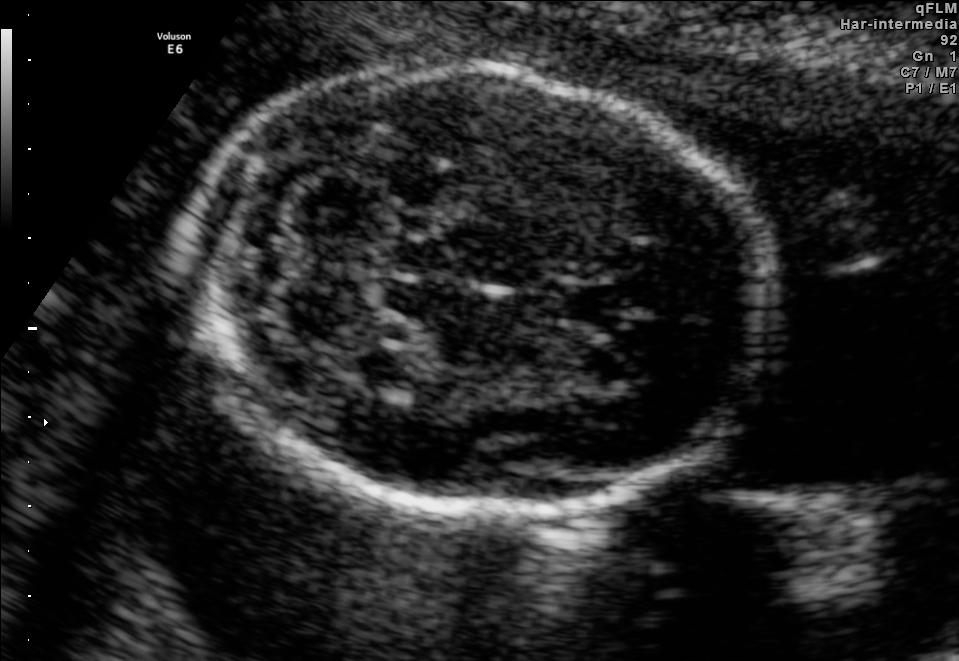
In this fetal brain, trans-cerebellum plane, give bounding boxes for the head outline, cavum septum pellucidum (CSP), and lateral ventricle (LV), where visible.

Head: [191,65,772,512]
CSP: [544,279,621,329]